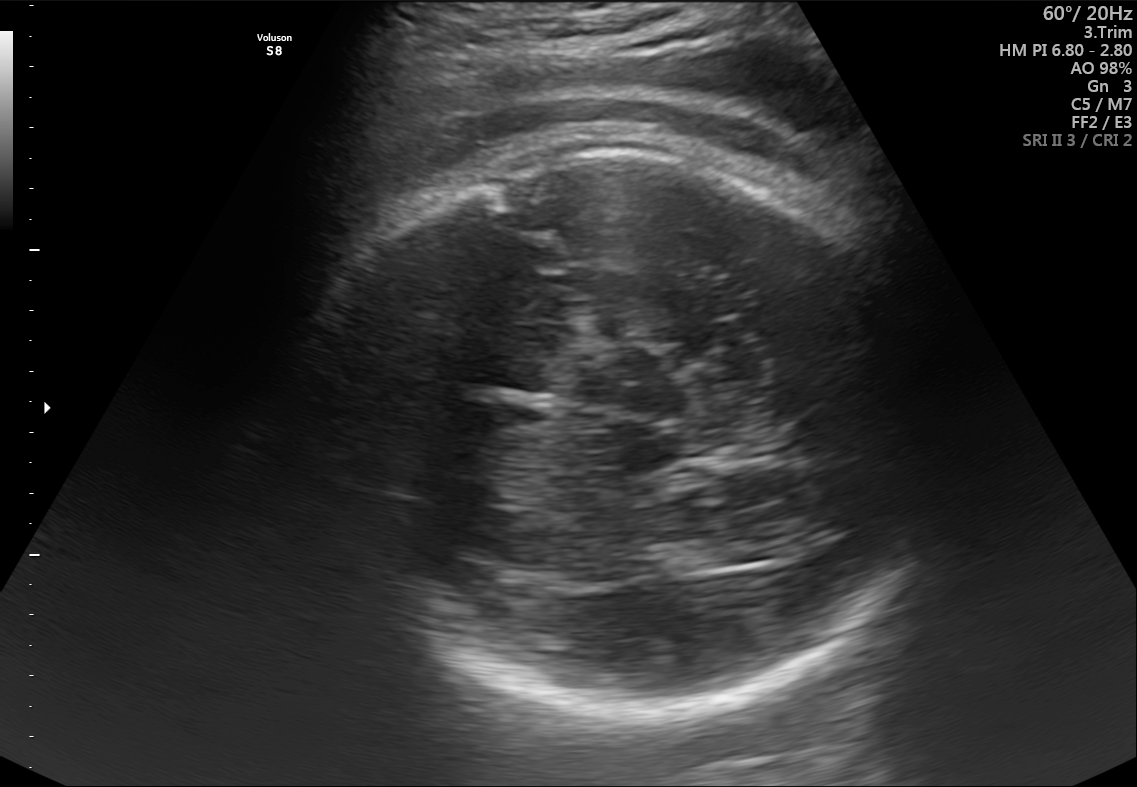
Fetal brain, trans-thalamic plane. Locate the fetal head.

Head: [293,140,963,725]